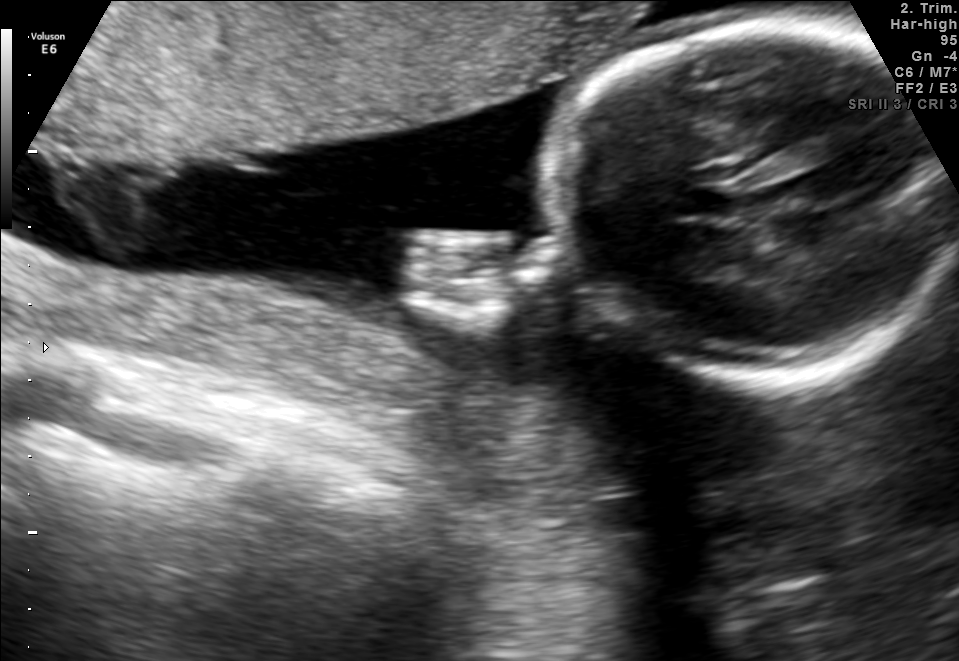
Which standard ultrasound plane is shown: fetal abdomen, fetal brain, fetal femur, fetal thorax, maternal cervix, or other? If it's fetal brain and one of the three standard brain planes (trans-thalamic, trans-cerebellum, trans-ventricular), name which.

Other